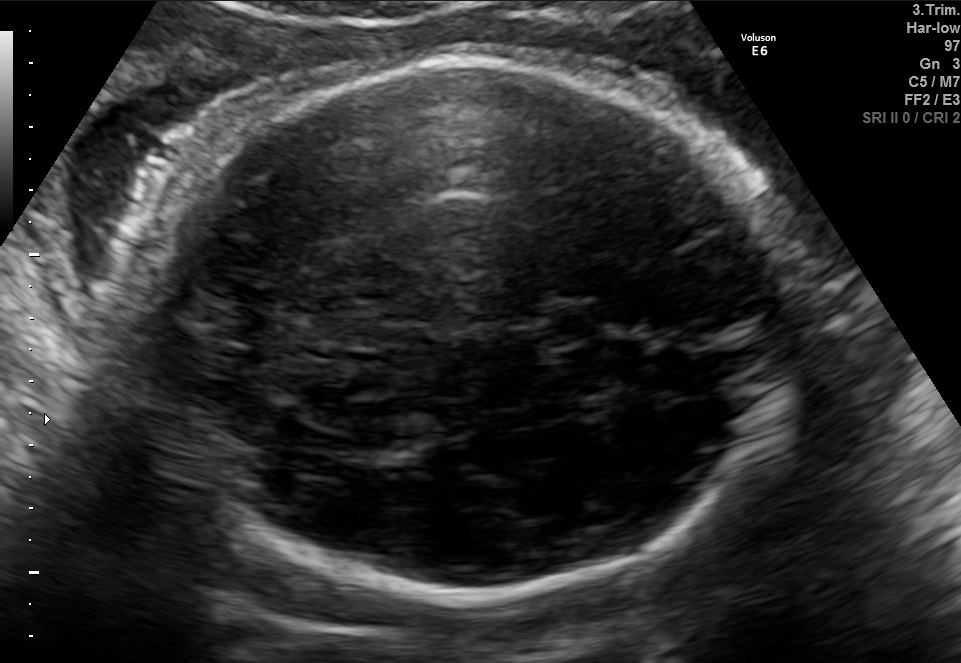
Fetal brain, trans-thalamic plane. Locate the fetal head and, if visible, the cavum septum pellucidum (CSP) and lateral ventricle (LV). Give bounding boxes as [x1,y1,x2,y2].

Head: [130,63,797,598]
CSP: [539,296,616,350]